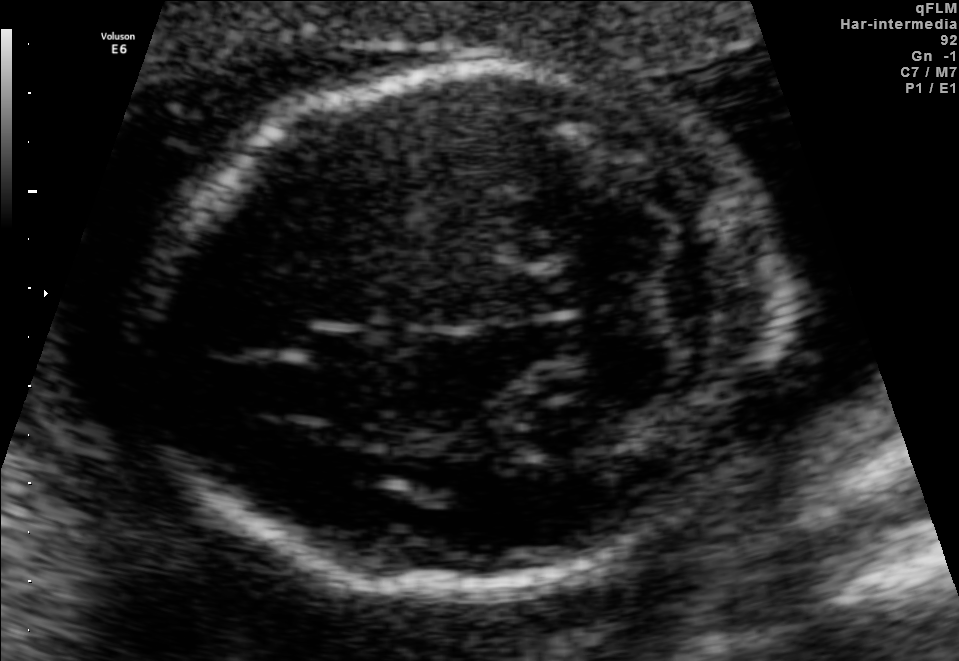
In this fetal brain, trans-cerebellum plane, give bounding boxes for the head outline, cavum septum pellucidum (CSP), and lateral ventricle (LV), where visible.

Head: [140,66,781,585]